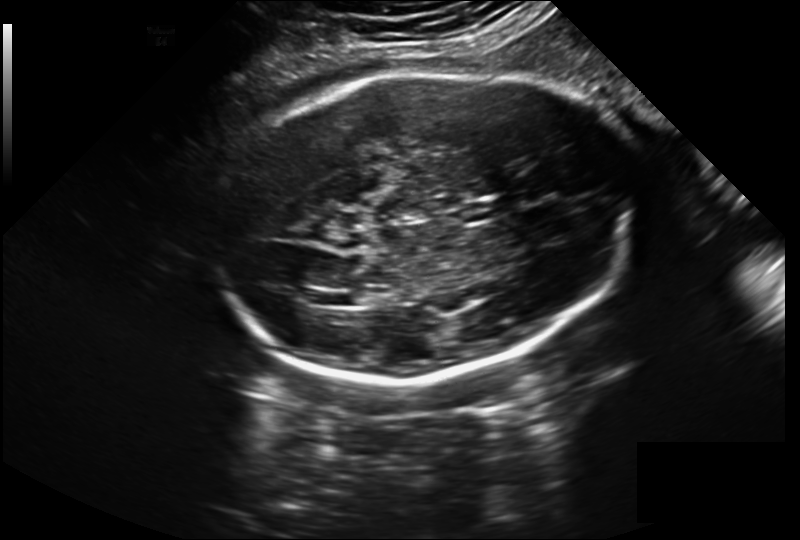
What is the fetal head circumference? Image width is 194.5 mm.

289.2 mm